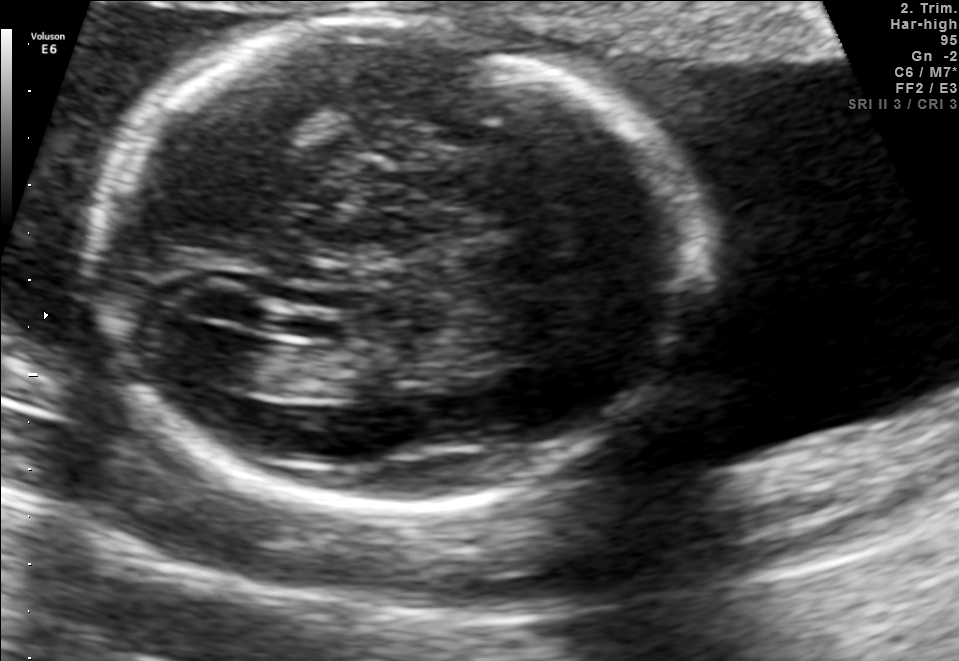
Fetal brain, trans-ventricular plane. Locate the fetal head.

Head: [81,6,708,523]